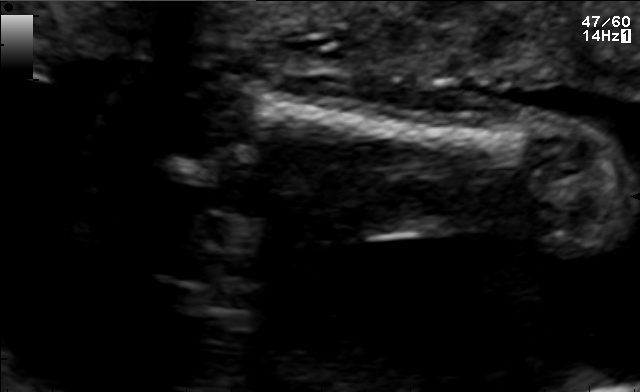
Classify this ultrasound image as one of these — fetal abdomen, fetal brain, fetal femur, fetal thorax, maternal cervix, or other. If it's fetal brain and one of the three standard brain planes (trans-thalamic, trans-cerebellum, trans-ventricular), name which.

Fetal femur